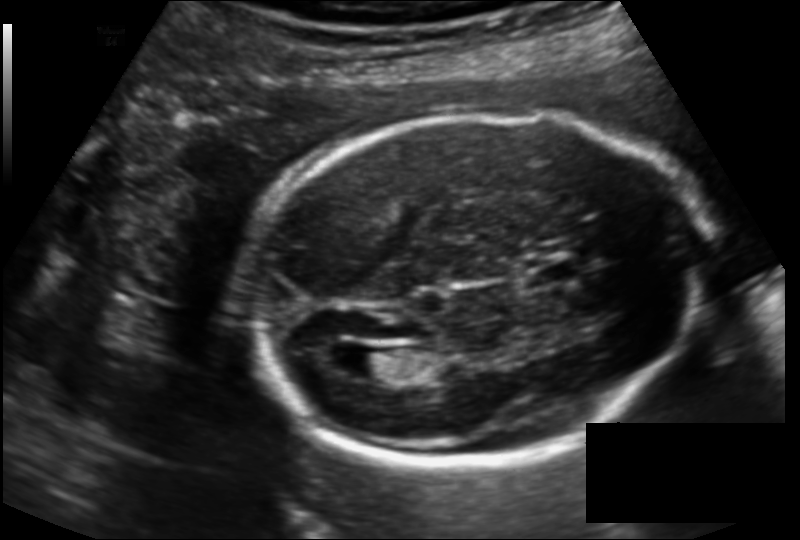
Estimate the fetal head circumference from this 2D ultrasound. Image width: 114.4 mm.

Head circumference: 186.2 mm.